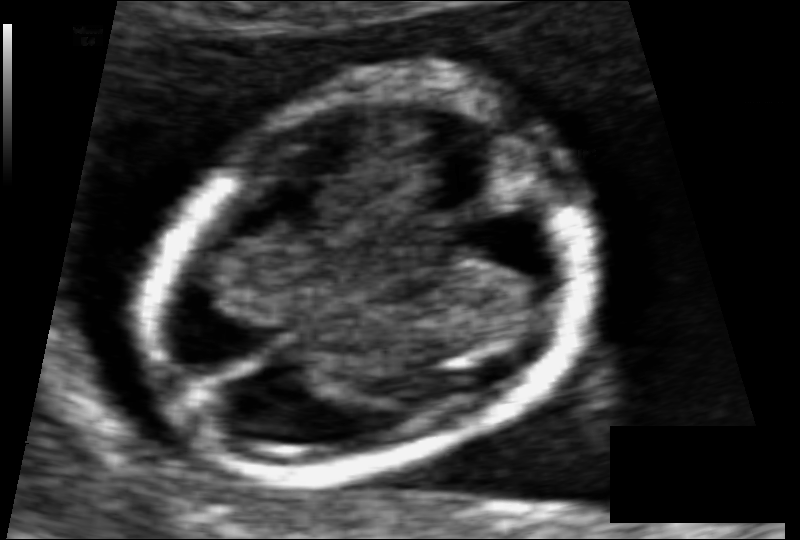
Estimate the fetal head circumference from this 2D ultrasound.

Head circumference: 83.6 mm (image width 49.2 mm).